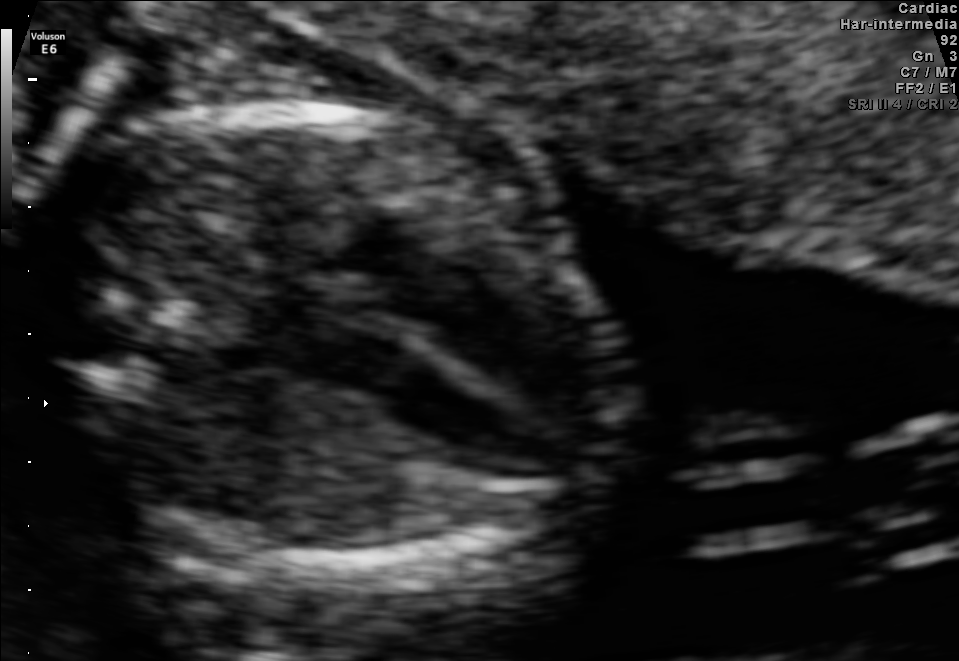
This is a 2D ultrasound frame. Does it show fetal abdomen, fetal brain, fetal femur, fetal thorax, maternal cervix, or other? If it's fetal brain and one of the three standard brain planes (trans-thalamic, trans-cerebellum, trans-ventricular), name which.

Fetal thorax